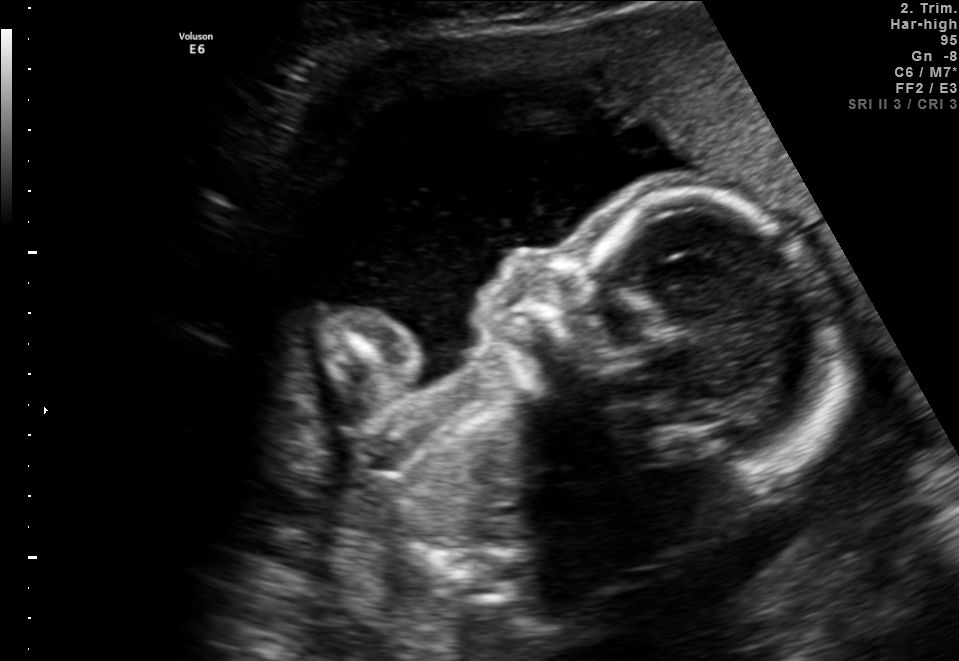
Classify this ultrasound image as one of these — fetal abdomen, fetal brain, fetal femur, fetal thorax, maternal cervix, or other. If it's fetal brain and one of the three standard brain planes (trans-thalamic, trans-cerebellum, trans-ventricular), name which.

Other